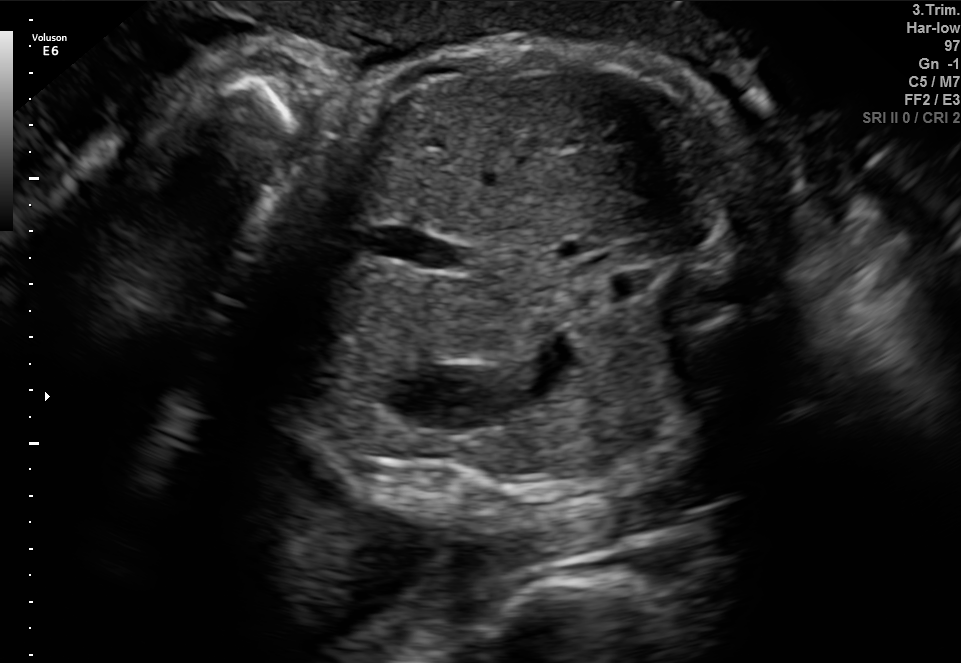
This is a 2D ultrasound frame. Does it show fetal abdomen, fetal brain, fetal femur, fetal thorax, maternal cervix, or other? If it's fetal brain and one of the three standard brain planes (trans-thalamic, trans-cerebellum, trans-ventricular), name which.

Fetal abdomen